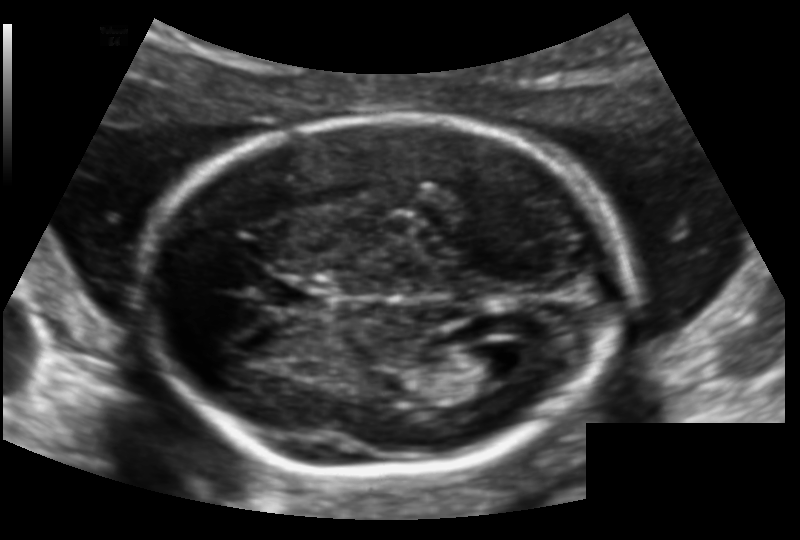
Estimate the fetal head circumference from this 2D ultrasound.

Head circumference: 174.1 mm (image width 102.0 mm).